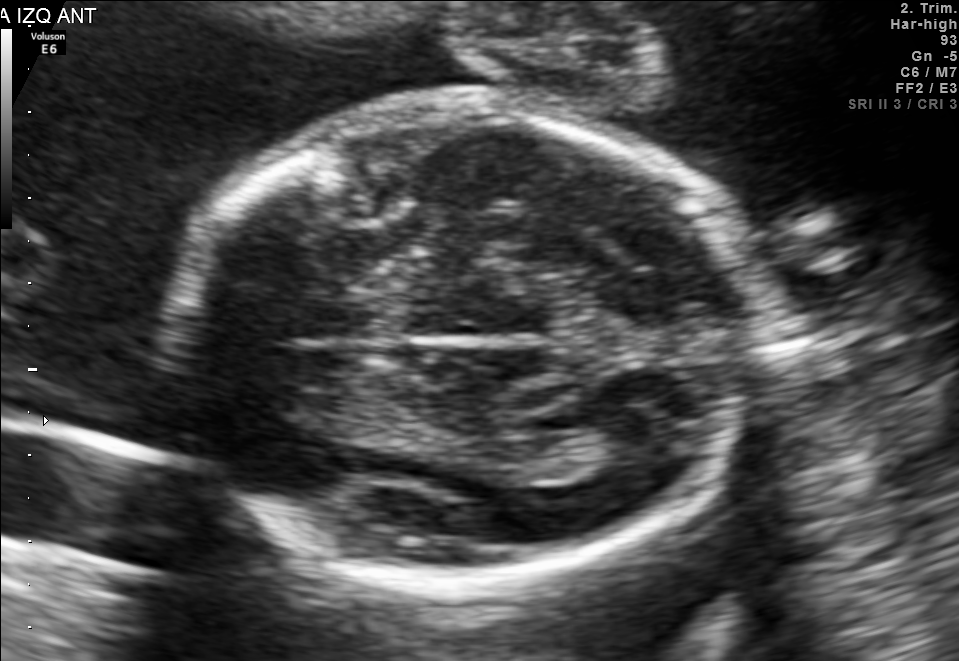
This is a 2D ultrasound frame. Does it show fetal abdomen, fetal brain, fetal femur, fetal thorax, maternal cervix, or other? If it's fetal brain and one of the three standard brain planes (trans-thalamic, trans-cerebellum, trans-ventricular), name which.

Fetal brain (trans-thalamic plane)